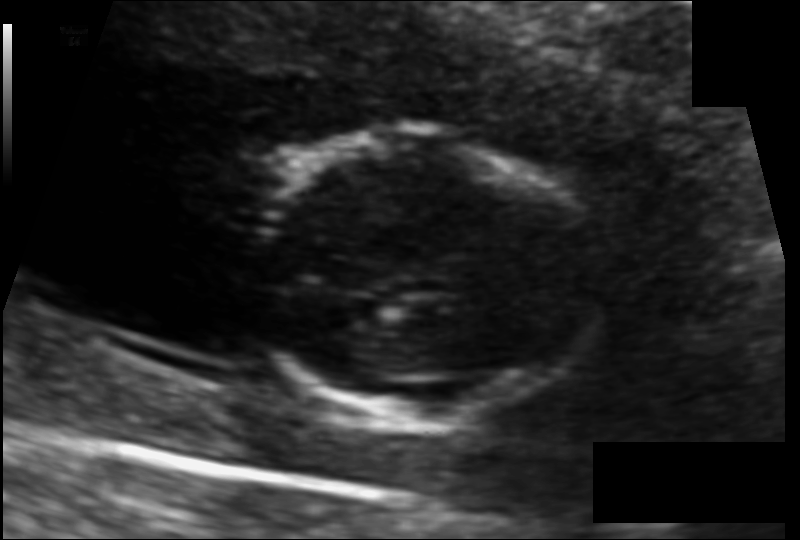
Fetal head ultrasound. Image width: 72.8 mm. Give [x1,y1,x2,y2] bounding boxes for each visible structure among: fetal head, CSP, LV.

Head: [249,138,606,418]